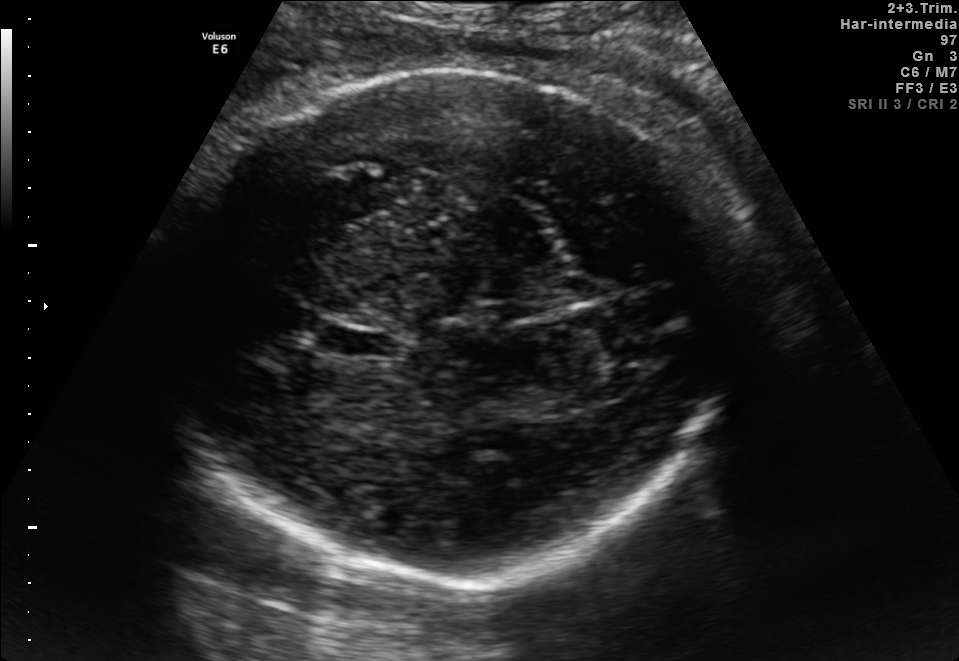
In this fetal brain, trans-thalamic plane, give the bounding box of the fetal head.

[163,66,738,581]